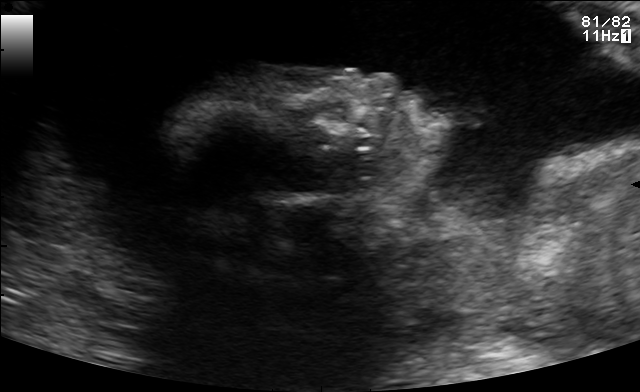
Identify the standard plane in this ultrasound image: fetal abdomen, fetal brain, fetal femur, fetal thorax, maternal cervix, or other. If it's fetal brain and one of the three standard brain planes (trans-thalamic, trans-cerebellum, trans-ventricular), name which.

Other